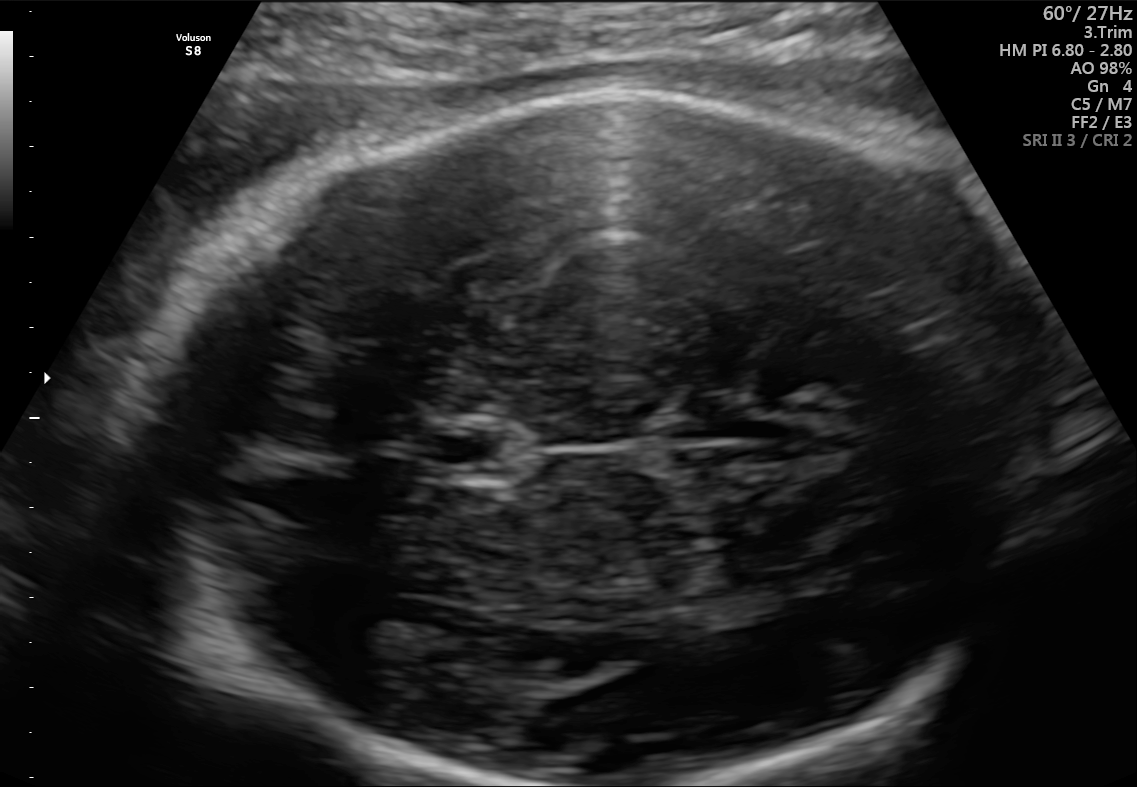
In this fetal brain, trans-thalamic plane, give bounding boxes for the head outline, cavum septum pellucidum (CSP), and lateral ventricle (LV), where visible.

Head: [124,88,1069,785]
CSP: [421,422,517,479]